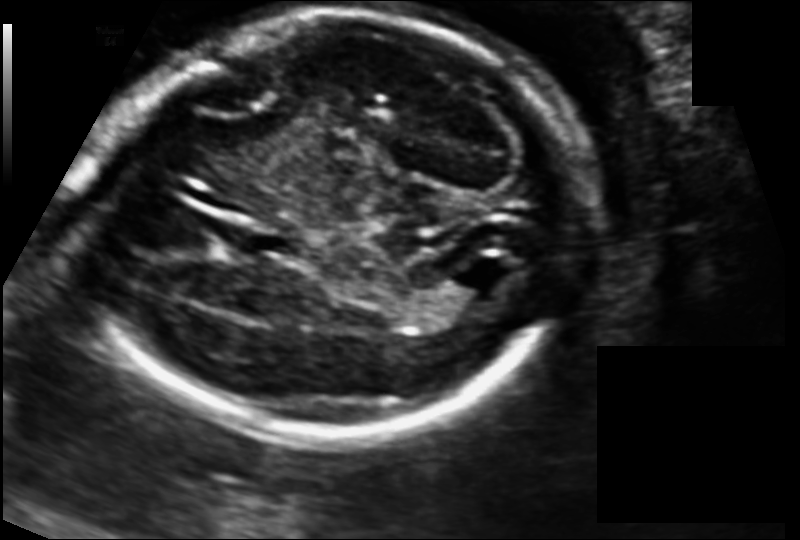
In this fetal head ultrasound, give the bounding box of the lateral ventricle. Image width: 100.4 mm.

[445,236,525,314]